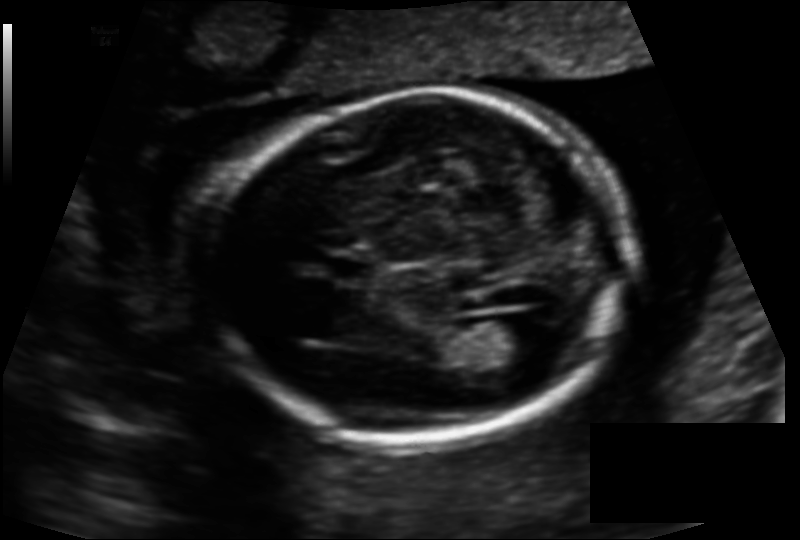
Measure the fetal head circumference shown in this ultrasound image. Image width: 107.3 mm.

Head circumference: 166.8 mm.